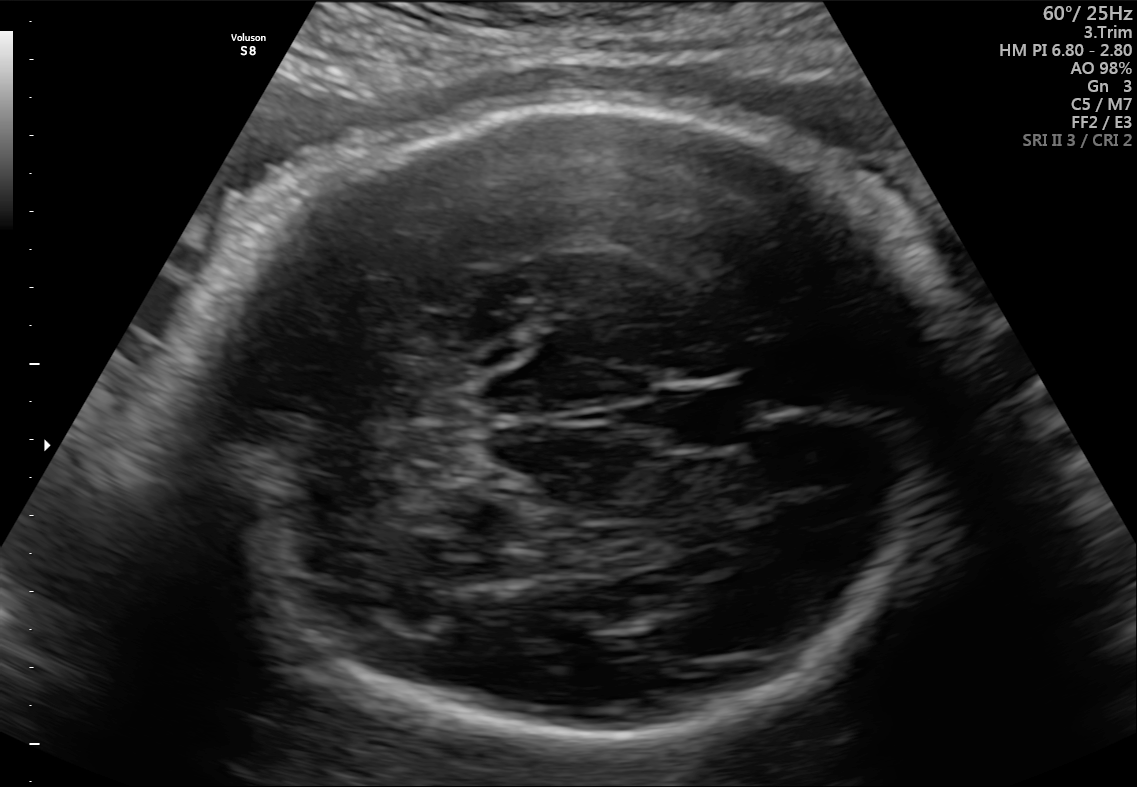
This is a 2D ultrasound frame. Does it show fetal abdomen, fetal brain, fetal femur, fetal thorax, maternal cervix, or other? If it's fetal brain and one of the three standard brain planes (trans-thalamic, trans-cerebellum, trans-ventricular), name which.

Fetal brain (trans-cerebellum plane)